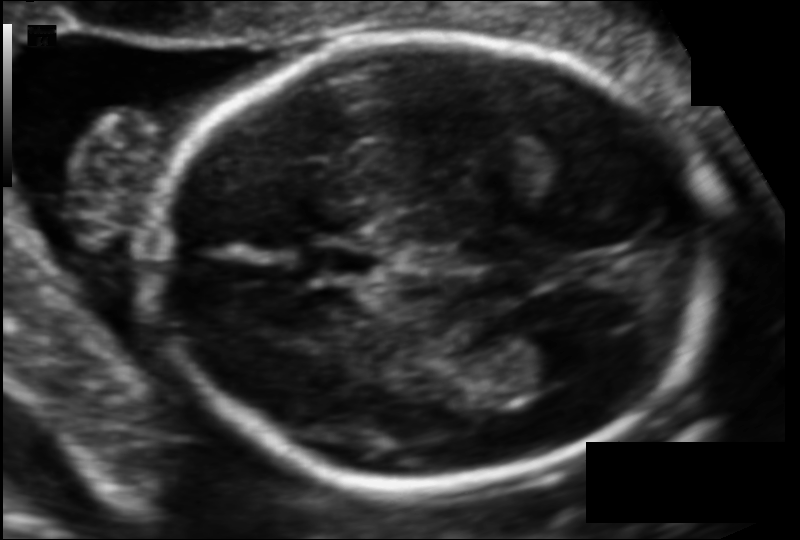
Measure the fetal head circumference shown in this ultrasound image. Image width: 81.4 mm.

Head circumference: 166.8 mm.